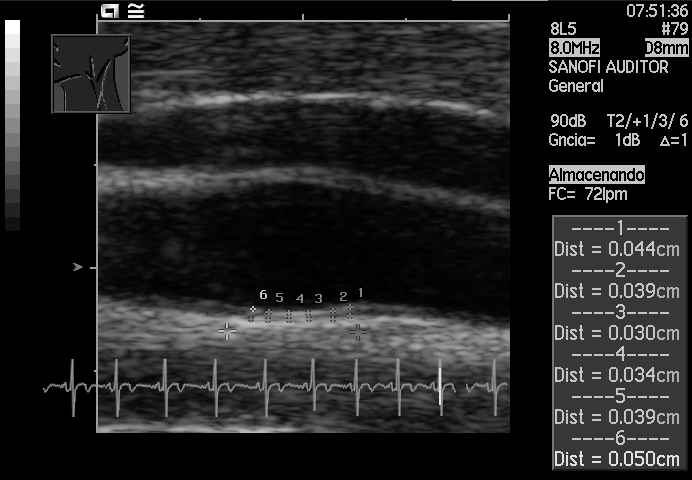
This is a 2D ultrasound frame. Does it show fetal abdomen, fetal brain, fetal femur, fetal thorax, maternal cervix, or other? If it's fetal brain and one of the three standard brain planes (trans-thalamic, trans-cerebellum, trans-ventricular), name which.

Other